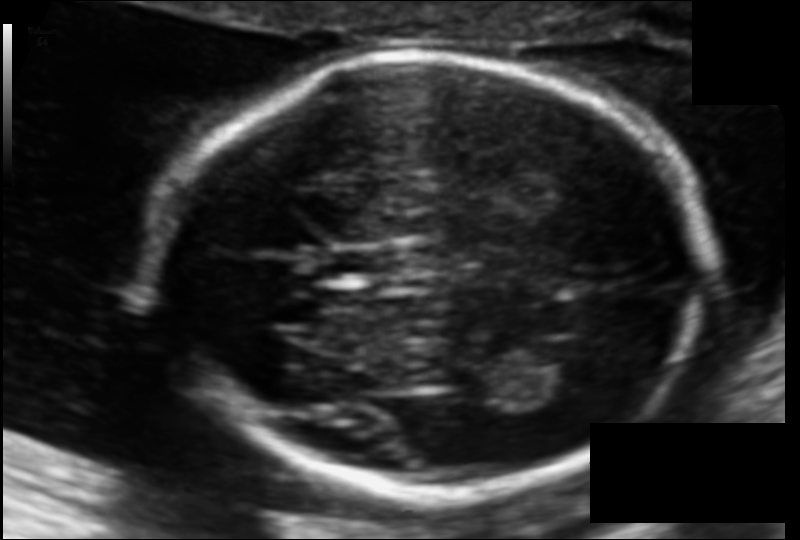
Fetal head ultrasound. Image width: 86.8 mm. Where is the fetal head?

Head bounding box: [154,54,704,491]